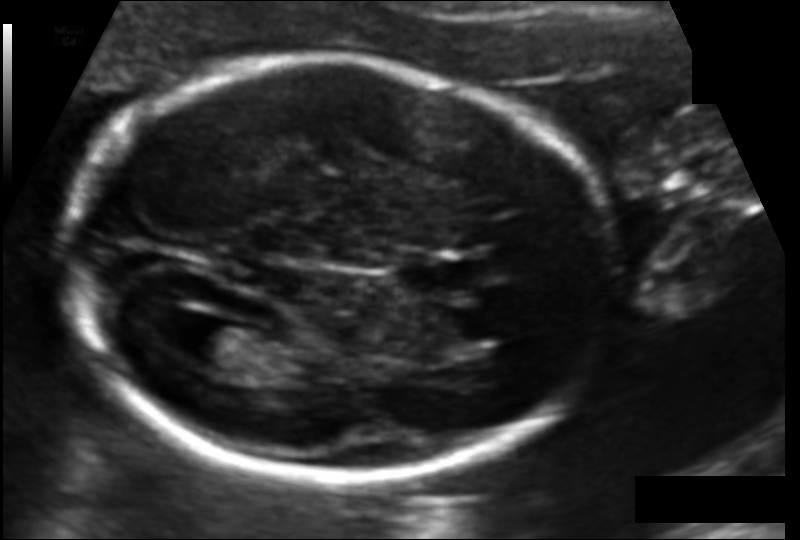
Estimate the fetal head circumference from this 2D ultrasound.

Head circumference: 177.8 mm (image width 91.0 mm).